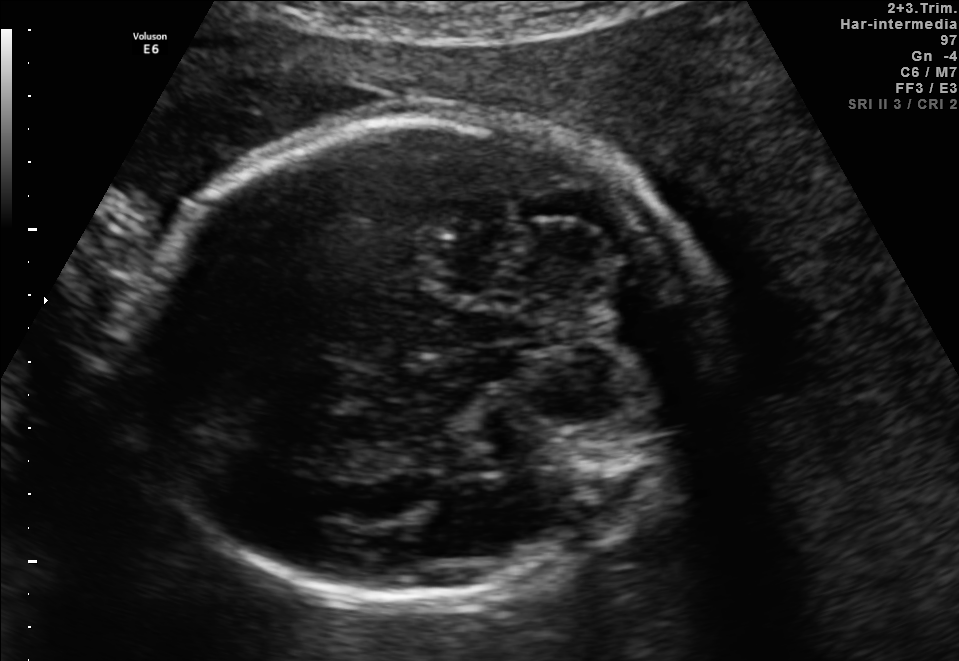
Identify the standard plane in this ultrasound image: fetal abdomen, fetal brain, fetal femur, fetal thorax, maternal cervix, or other. If it's fetal brain and one of the three standard brain planes (trans-thalamic, trans-cerebellum, trans-ventricular), name which.

Fetal brain (trans-cerebellum plane)